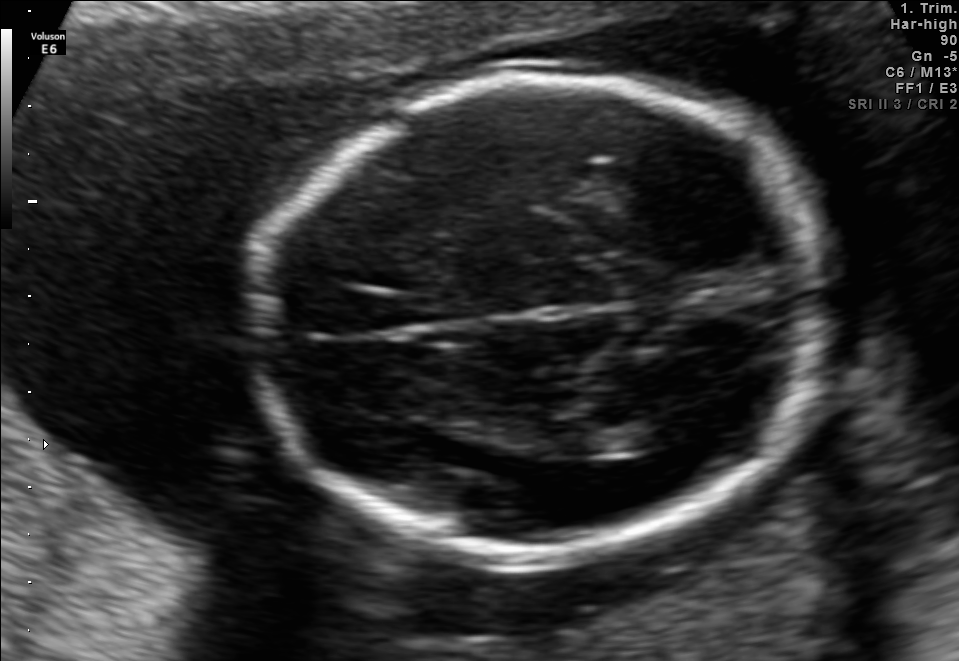
Fetal brain, trans-thalamic plane. Locate the fetal head.

Head: [258,80,825,561]